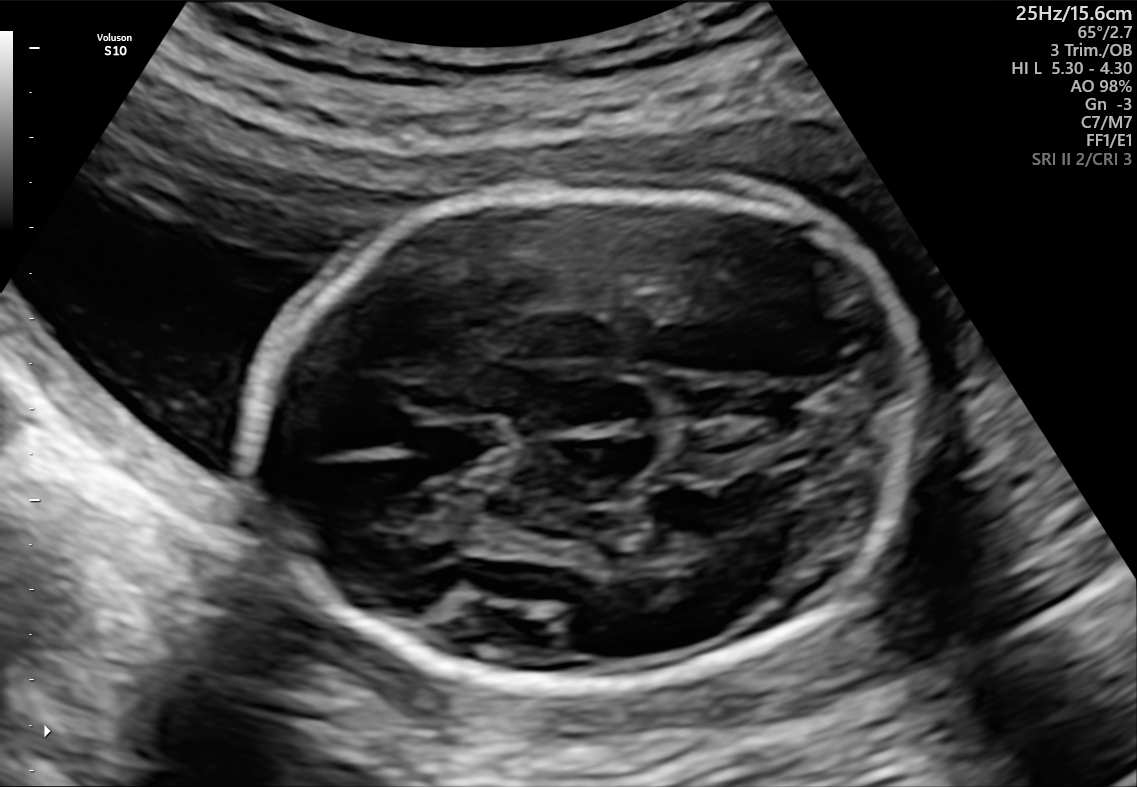
Fetal brain, trans-thalamic plane. Where is the cavum septum pellucidum?

CSP bounding box: [416,414,512,476]